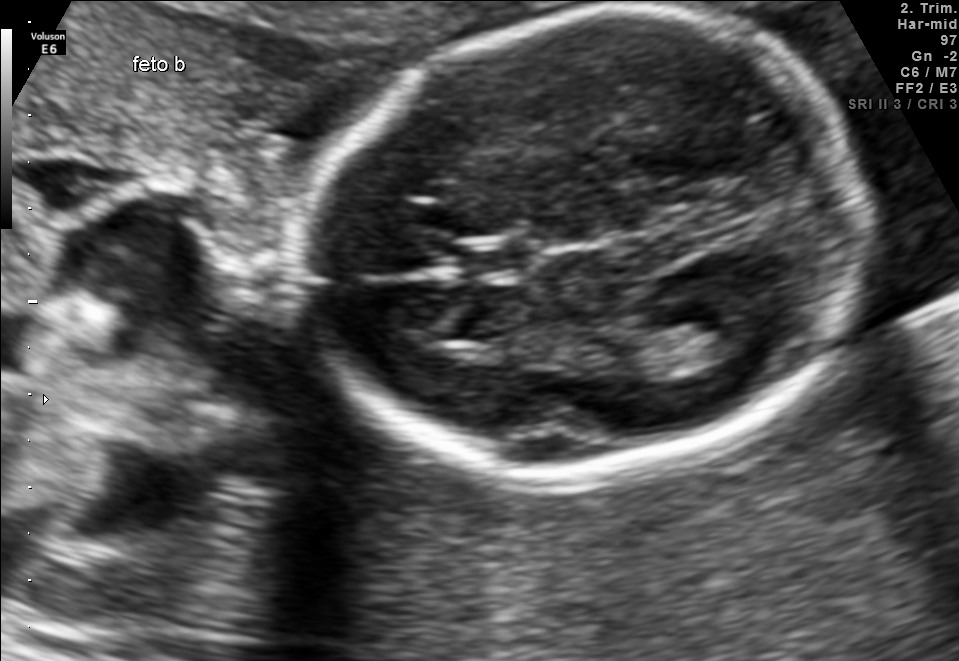
Fetal brain, trans-thalamic plane. Where is the cavum septum pellucidum?

CSP bounding box: [464,239,534,278]